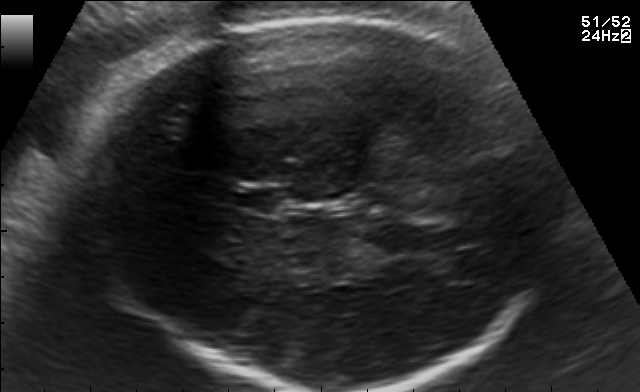
Fetal brain, trans-thalamic plane. Where is the cavum septum pellucidum?

CSP bounding box: [227,185,281,216]